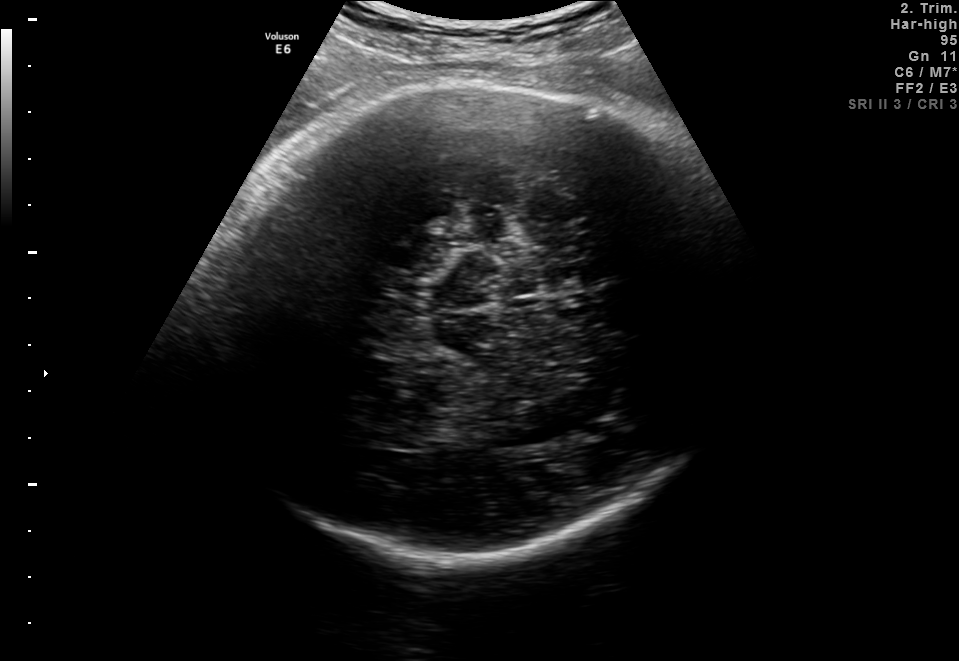
In this fetal brain, trans-thalamic plane, give bounding boxes for the head outline, cavum septum pellucidum (CSP), and lateral ventricle (LV), where visible.

Head: [202,83,739,554]